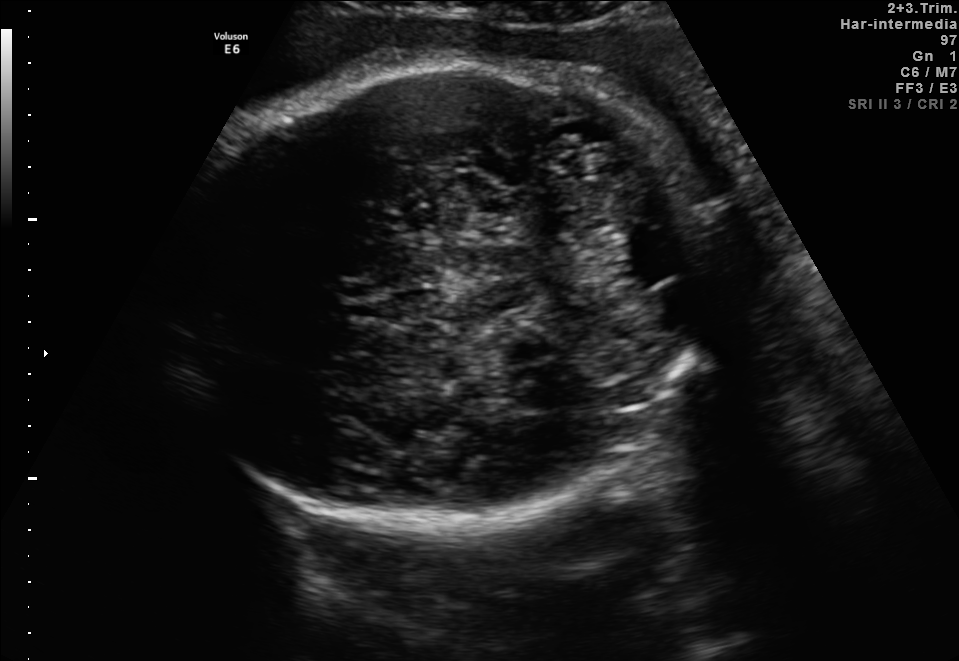
In this fetal brain, trans-cerebellum plane, give the bounding box of the fetal head.

[164,58,715,517]